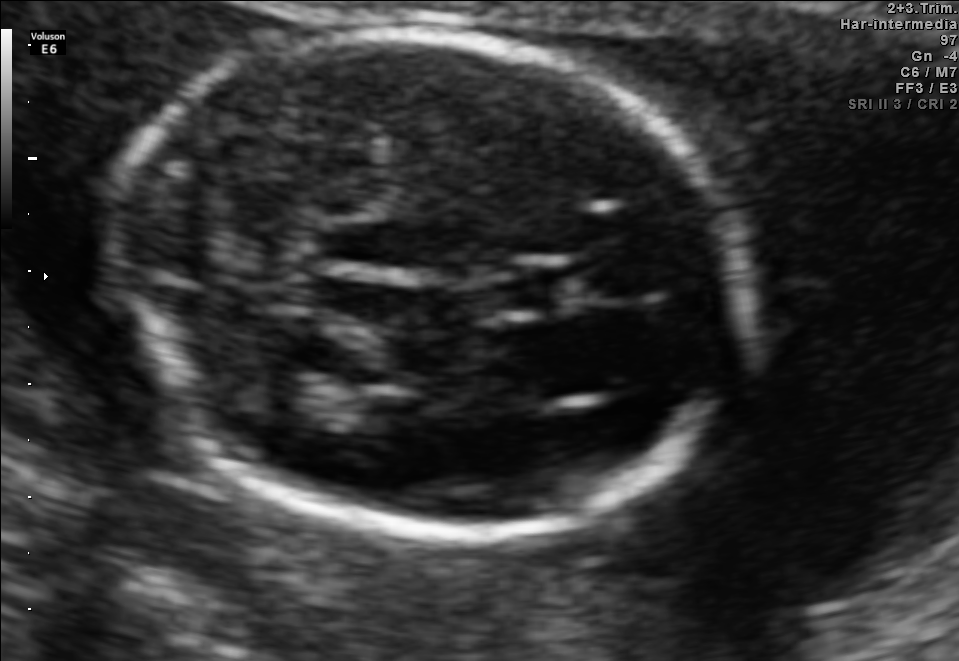
Fetal brain, trans-thalamic plane. Locate the fetal head and, if visible, the cavum septum pellucidum (CSP) and lateral ventricle (LV). Give bounding boxes as [x1,y1,x2,y2].

Head: [106,32,755,535]
CSP: [492,268,559,307]
Lateral ventricle: [244,360,342,421]